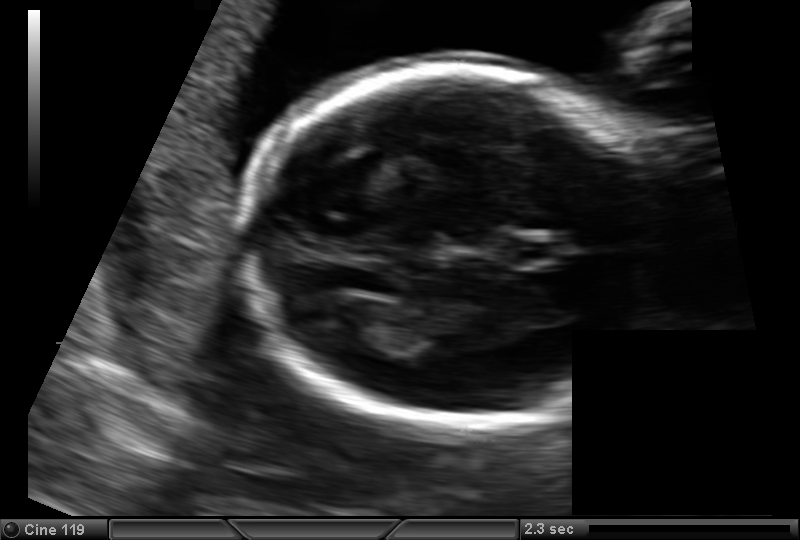
In this fetal head ultrasound, give the bounding box of the fetal head. Image width: 103.2 mm.

[246,65,664,424]